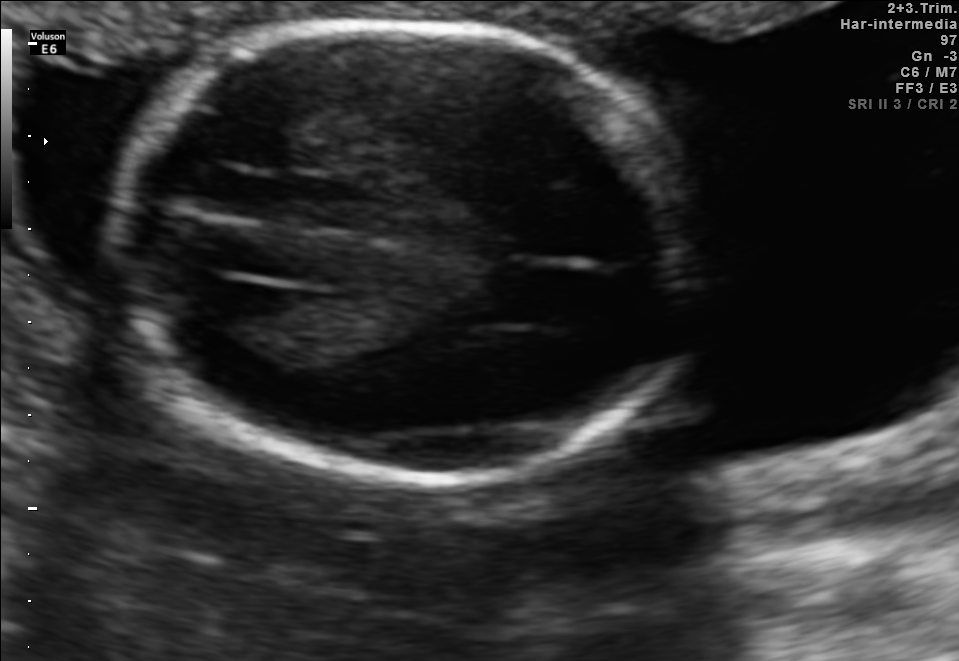
In this fetal brain, trans-thalamic plane, give bounding boxes for the head outline, cavum septum pellucidum (CSP), and lateral ventricle (LV), where visible.

Head: [113,22,696,483]